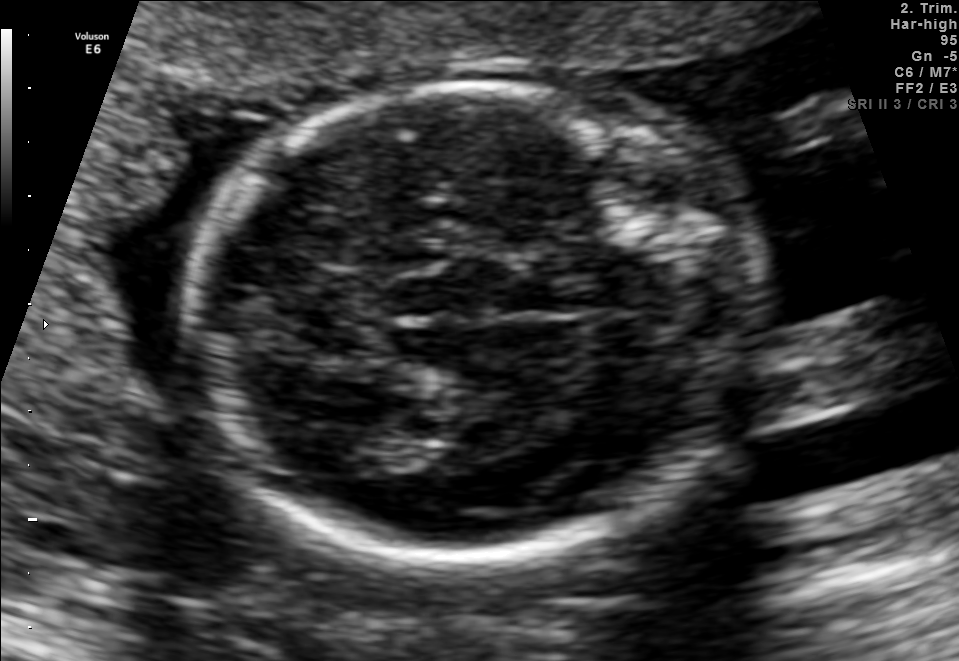
Identify the standard plane in this ultrasound image: fetal abdomen, fetal brain, fetal femur, fetal thorax, maternal cervix, or other. If it's fetal brain and one of the three standard brain planes (trans-thalamic, trans-cerebellum, trans-ventricular), name which.

Fetal brain (trans-thalamic plane)